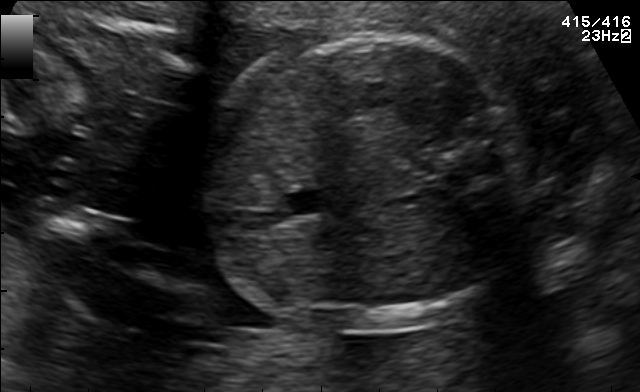
Classify this ultrasound image as one of these — fetal abdomen, fetal brain, fetal femur, fetal thorax, maternal cervix, or other. If it's fetal brain and one of the three standard brain planes (trans-thalamic, trans-cerebellum, trans-ventricular), name which.

Fetal abdomen